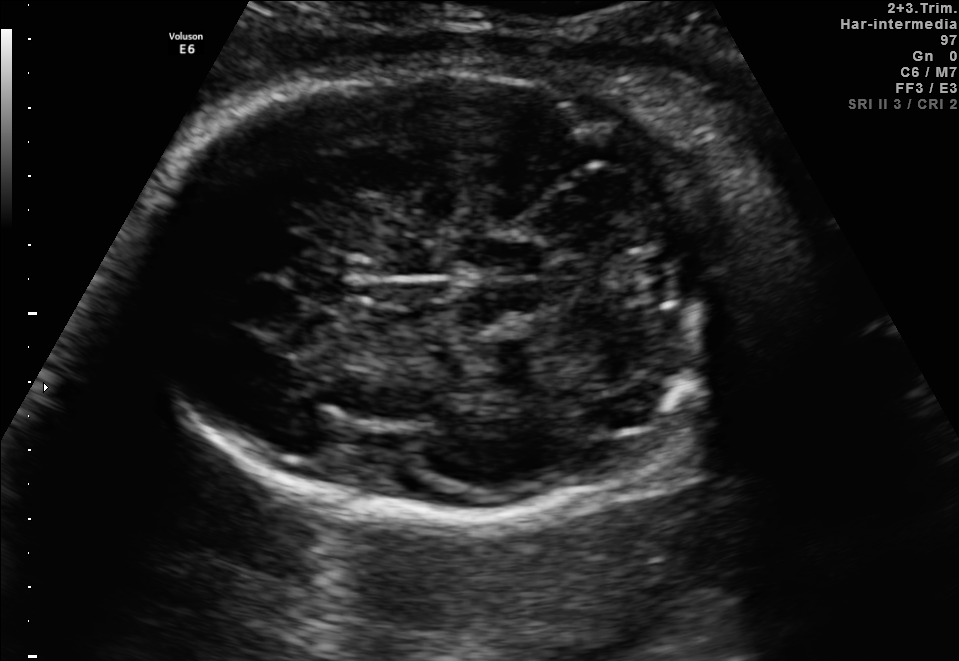
Fetal brain, trans-cerebellum plane. Where is the fetal head?

Head bounding box: [141,60,746,529]